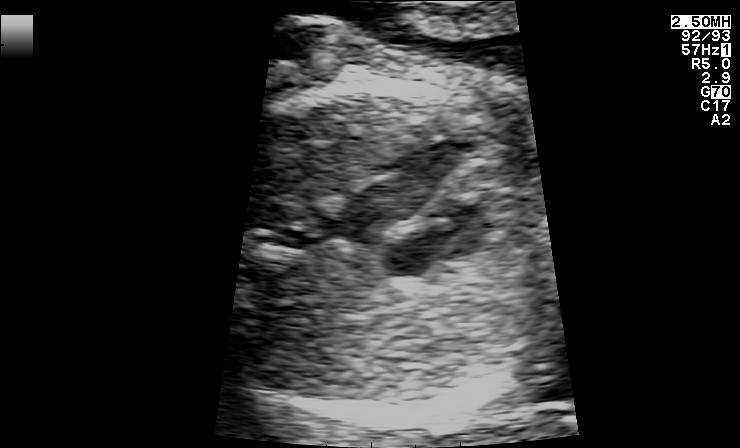
Identify the standard plane in this ultrasound image: fetal abdomen, fetal brain, fetal femur, fetal thorax, maternal cervix, or other. If it's fetal brain and one of the three standard brain planes (trans-thalamic, trans-cerebellum, trans-ventricular), name which.

Fetal thorax